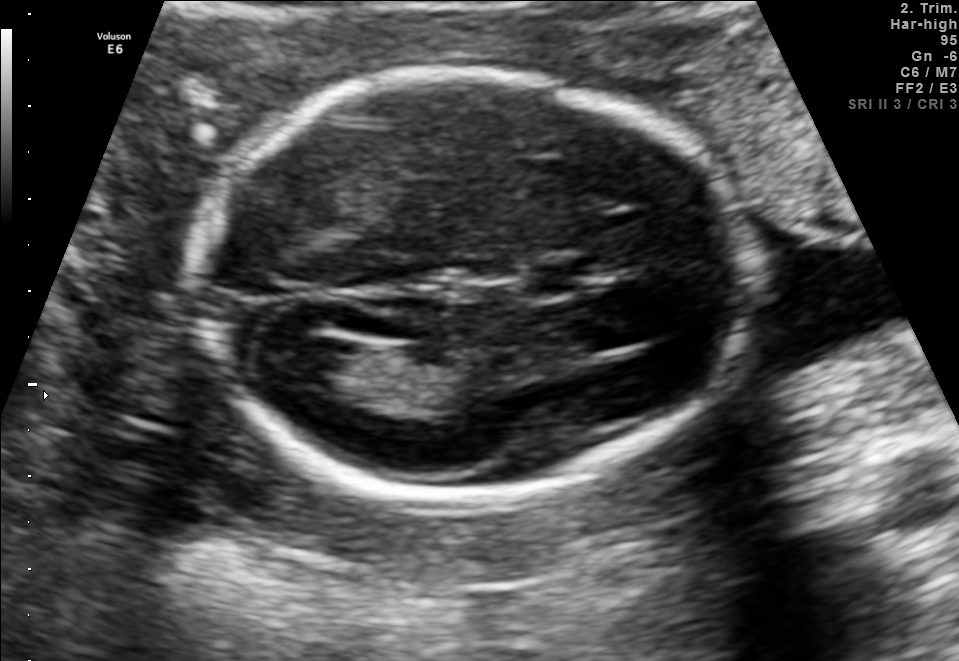
In this fetal brain, trans-ventricular plane, give bounding boxes for the head outline, cavum septum pellucidum (CSP), and lateral ventricle (LV), where visible.

Head: [179,61,772,518]
CSP: [521,248,609,306]
Lateral ventricle: [260,328,355,390]